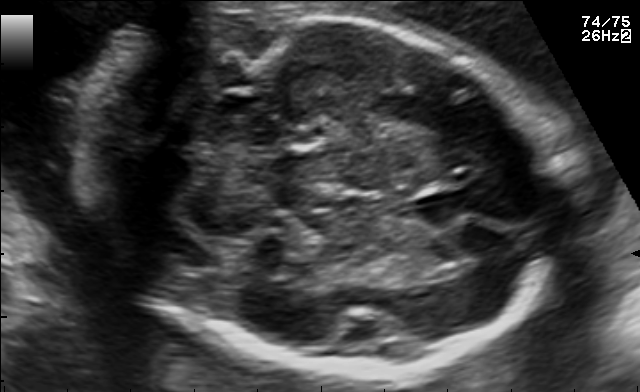
Fetal brain, trans-cerebellum plane. Locate the fetal head.

Head: [93,12,559,372]